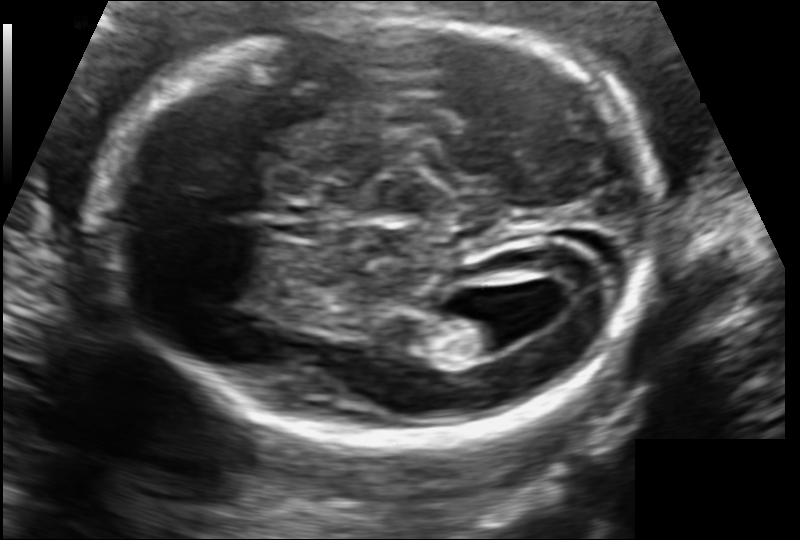
In this fetal head ultrasound, give bounding boxes for the head outline, cavum septum pellucidum (CSP), and lateral ventricle (LV), where visible. Image width: 87.0 mm.

Head: [111,20,659,440]
Lateral ventricle: [434,295,533,369]